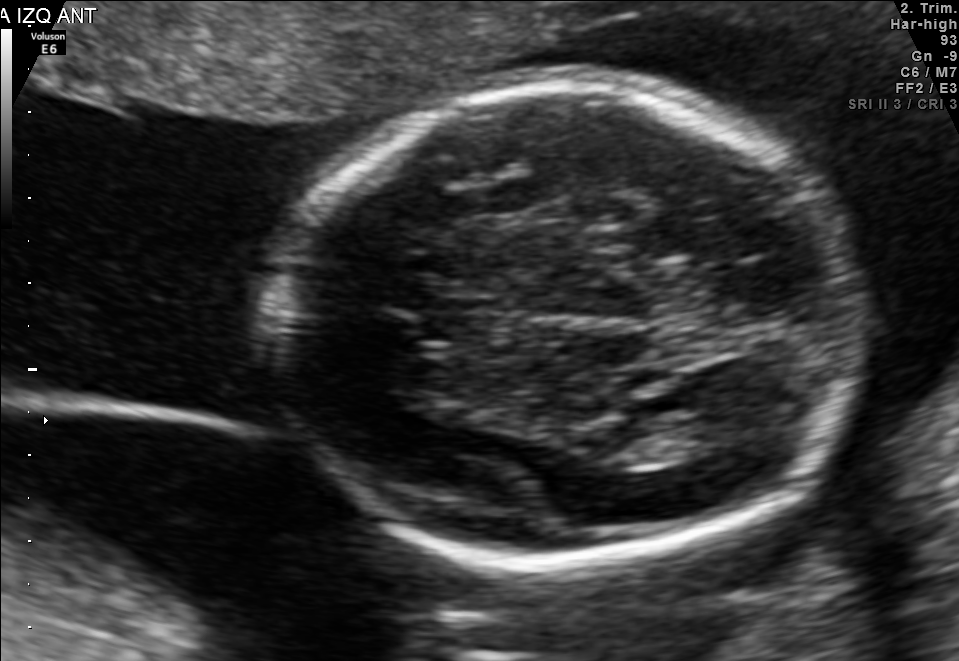
In this fetal brain, trans-thalamic plane, give the bounding box of the cavum septum pellucidum.

[421,301,498,339]